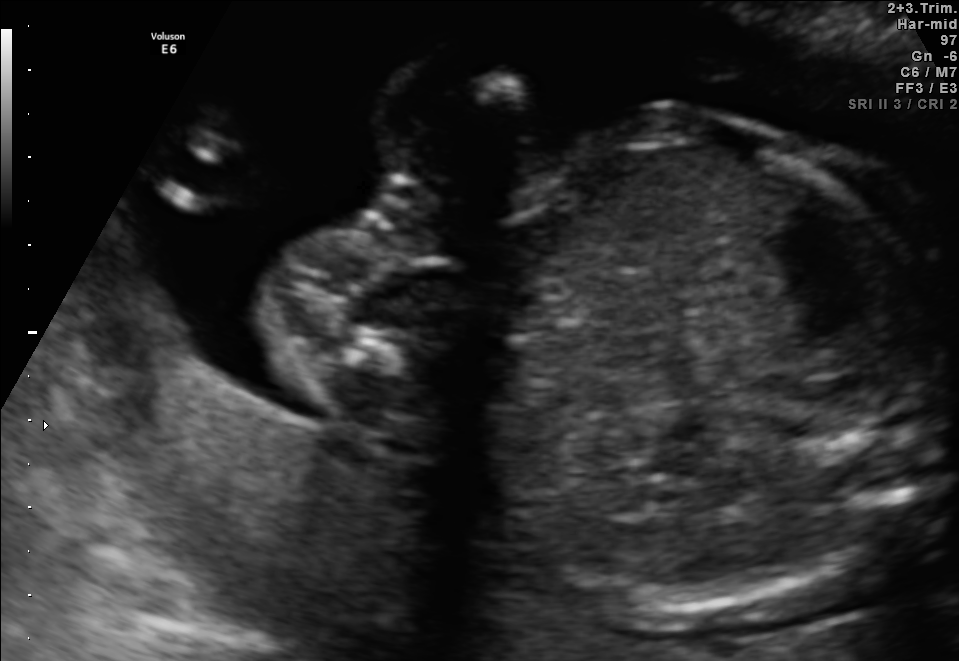
Which standard ultrasound plane is shown: fetal abdomen, fetal brain, fetal femur, fetal thorax, maternal cervix, or other? If it's fetal brain and one of the three standard brain planes (trans-thalamic, trans-cerebellum, trans-ventricular), name which.

Other